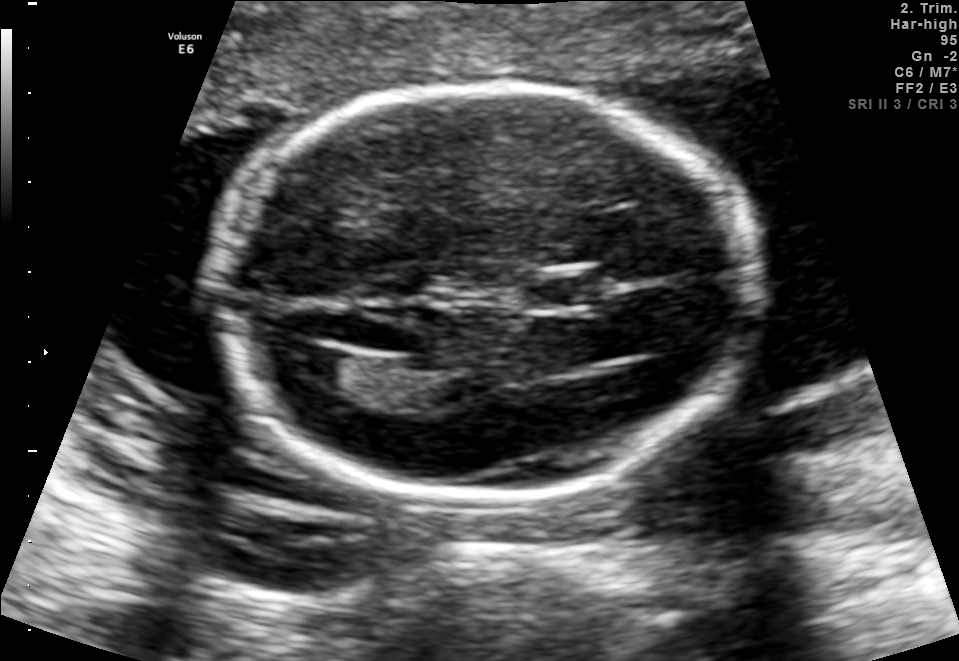
Which standard ultrasound plane is shown: fetal abdomen, fetal brain, fetal femur, fetal thorax, maternal cervix, or other? If it's fetal brain and one of the three standard brain planes (trans-thalamic, trans-cerebellum, trans-ventricular), name which.

Fetal brain (trans-ventricular plane)